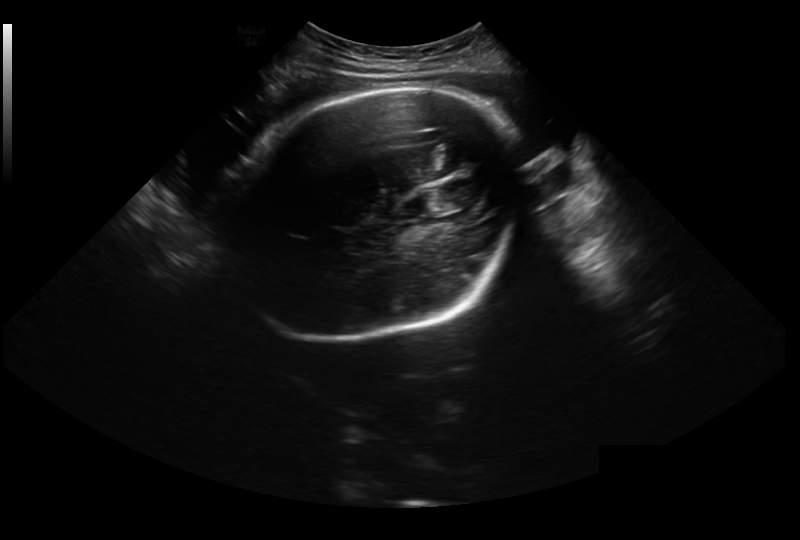
In this fetal head ultrasound, give bounding boxes for the head outline, cavum septum pellucidum (CSP), and lateral ventricle (LV), where visible. Image width: 260.9 mm.

Head: [220,85,523,342]